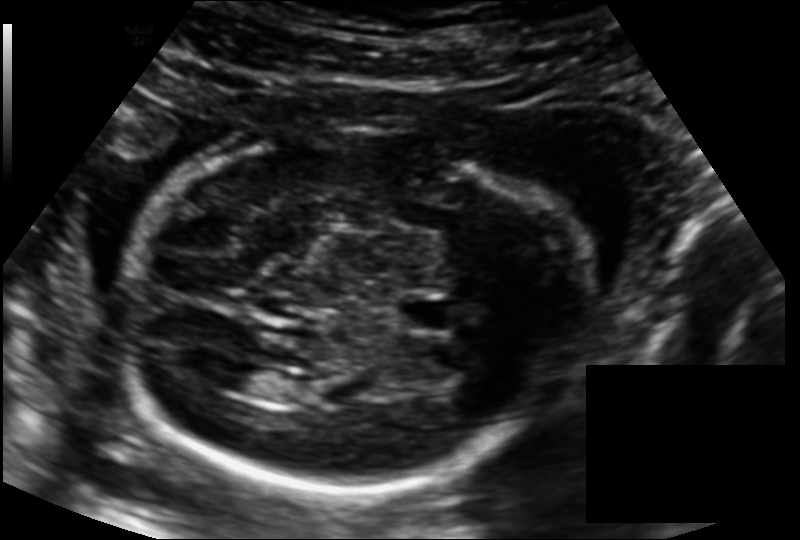
From this fetal ultrasound, estimate the head circumference (image width 111.3 mm).

Head circumference: 186.9 mm.